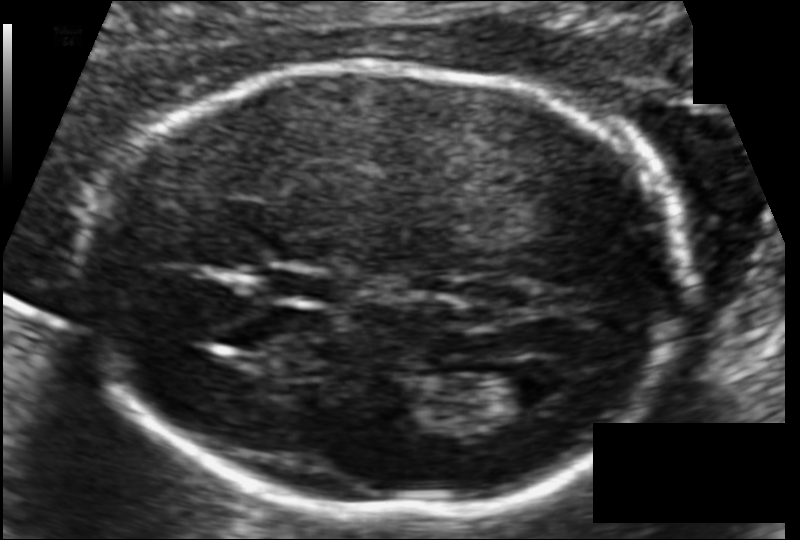
Fetal head ultrasound. Image width: 81.8 mm. Where is the lateral ventricle?

Lateral ventricle bounding box: [478,350,571,420]